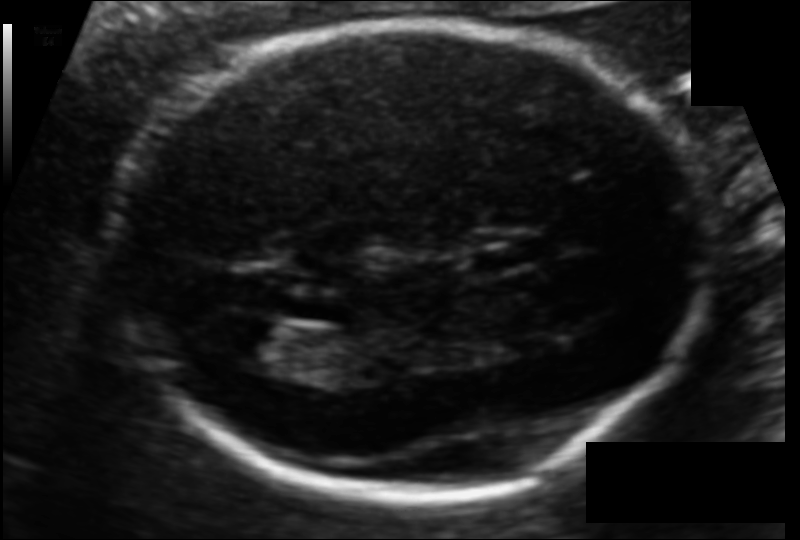
In this fetal head ultrasound, give bounding boxes for the head outline, cavum septum pellucidum (CSP), and lateral ventricle (LV), where visible. Image width: 85.1 mm.

Head: [118,21,707,491]
CSP: [462,231,544,279]
Lateral ventricle: [210,312,305,379]